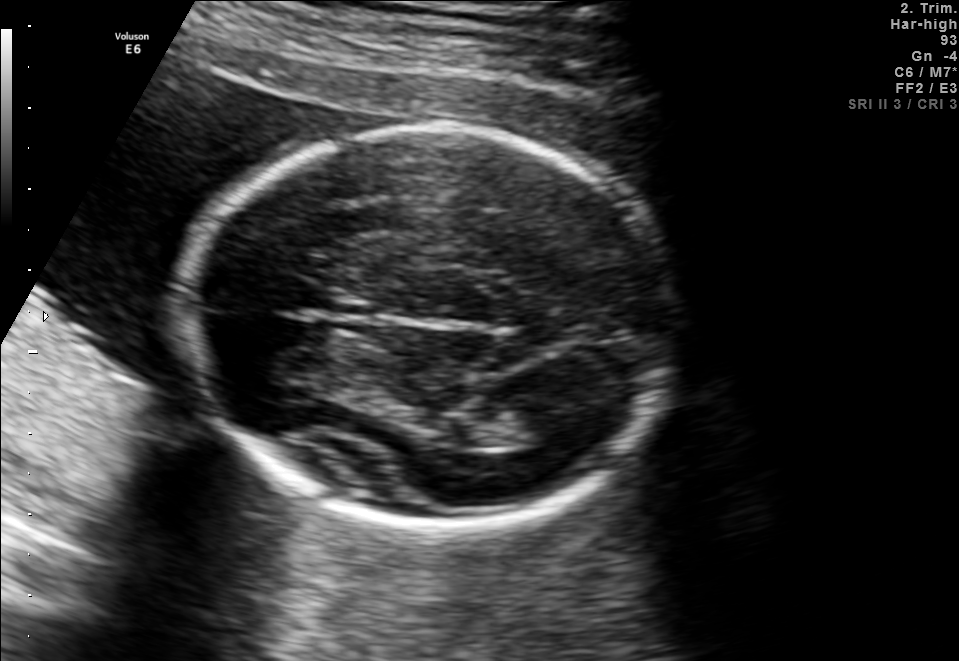
In this fetal brain, trans-thalamic plane, give the bounding box of the lateral ventricle.

[490,405,578,450]